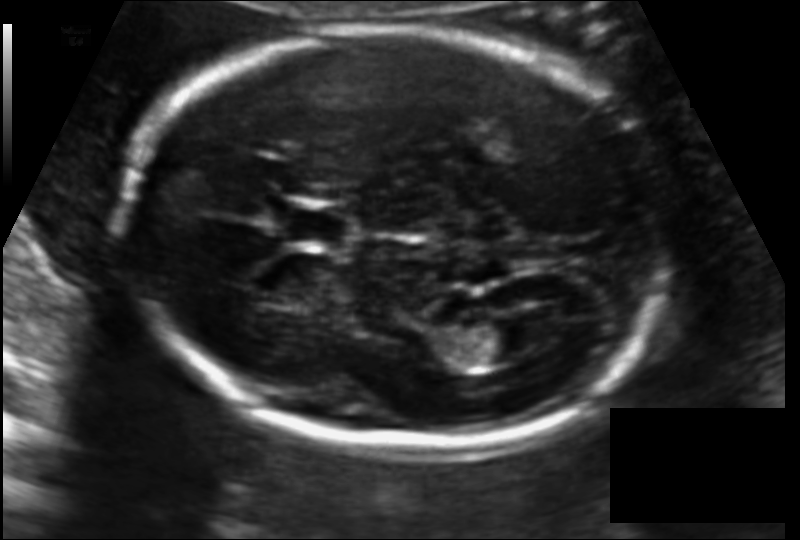
What is the fetal head circumference? Image width is 95.2 mm.

186.3 mm